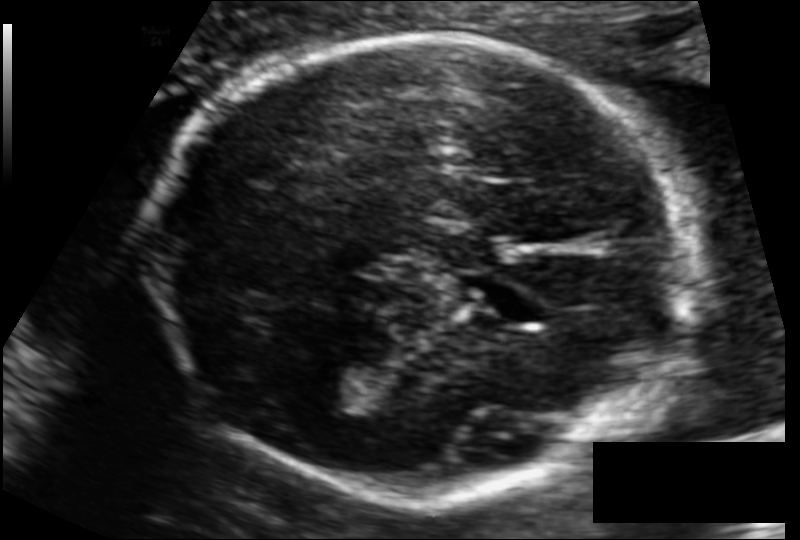
Estimate the fetal head circumference from this 2D ultrasound.

Head circumference: 184.4 mm (image width 89.9 mm).